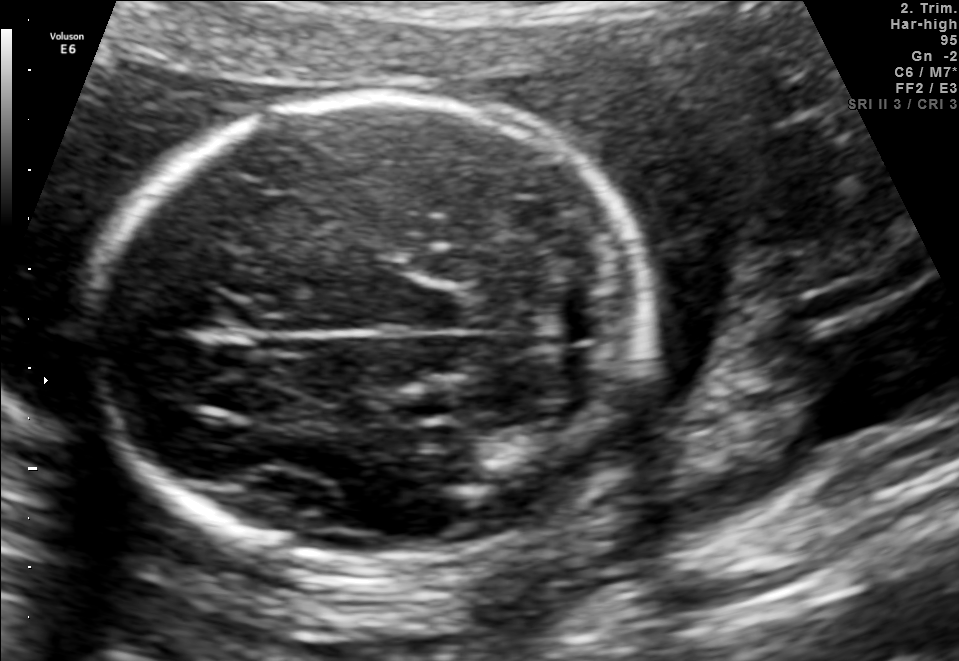
Fetal brain, trans-cerebellum plane. Where is the fetal head?

Head bounding box: [98,89,647,566]